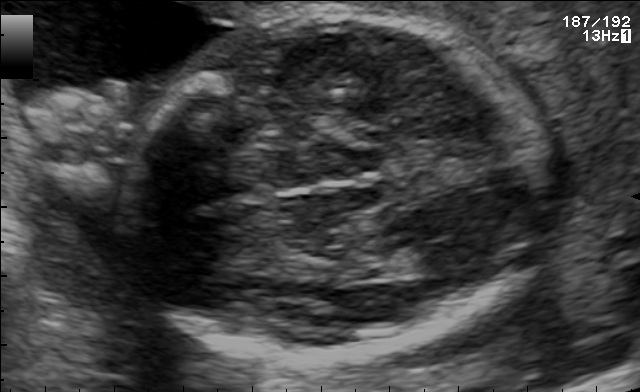
Fetal brain, trans-thalamic plane. Where is the fetal head?

Head bounding box: [114,14,550,358]